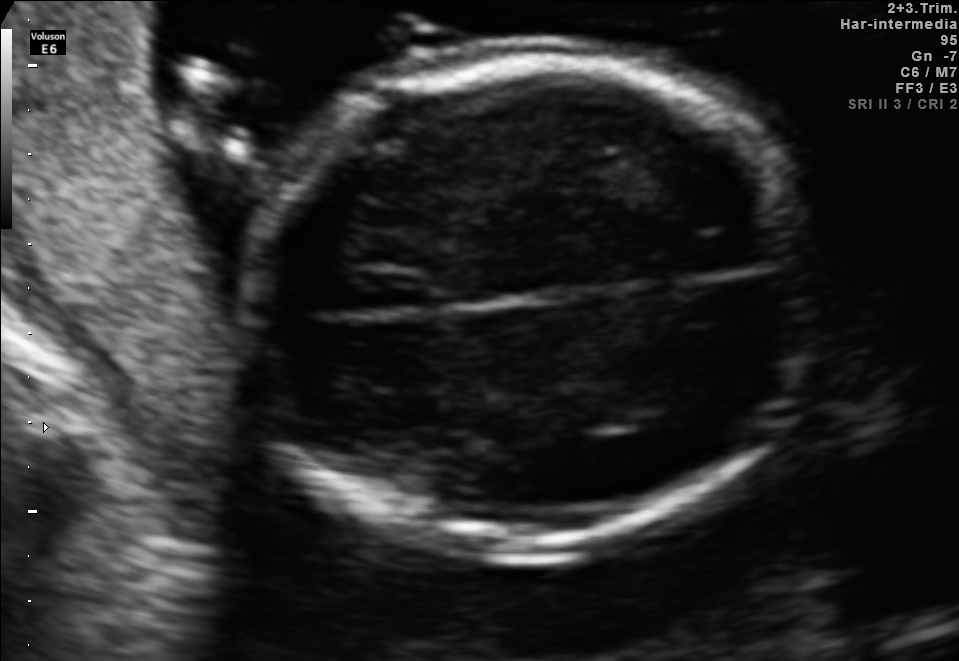
Fetal brain, trans-thalamic plane. Locate the fetal head and, if visible, the cavum septum pellucidum (CSP) and lateral ventricle (LV). Give bounding boxes as [x1,y1,x2,y2].

Head: [260,54,813,545]